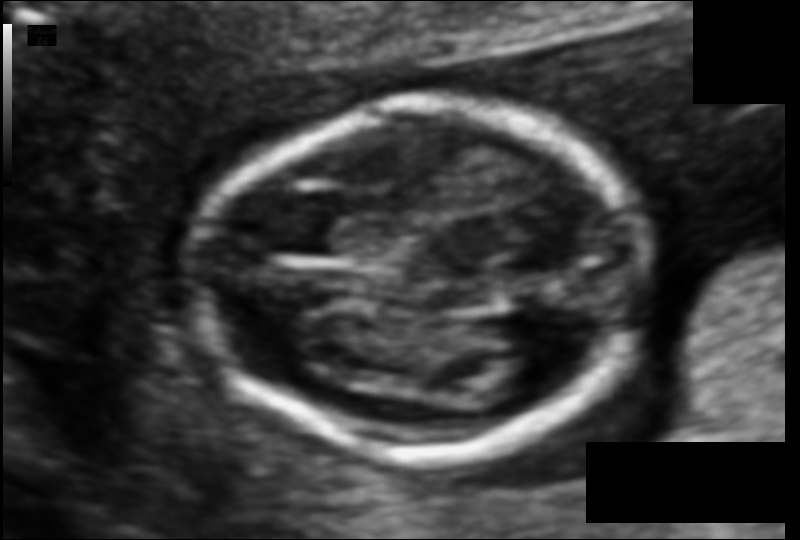
Fetal head ultrasound. Image width: 61.5 mm. Give [x1,y1,x2,y2] bounding boxes for each visible structure among: fetal head, CSP, LV.

Head: [197,105,648,458]